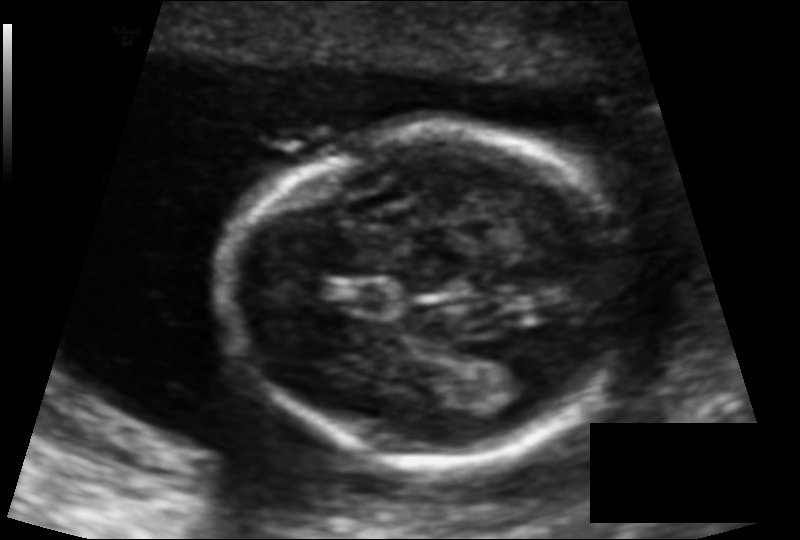
In this fetal head ultrasound, give the bounding box of the fetal head. Image width: 81.7 mm.

[232,129,621,463]